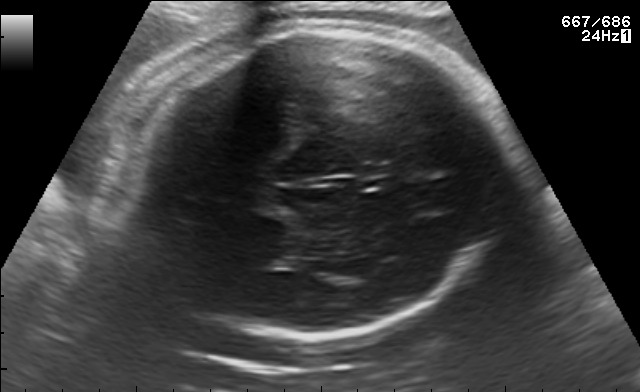
Fetal brain, trans-thalamic plane. Locate the fetal head and, if visible, the cavum septum pellucidum (CSP) and lateral ventricle (LV). Give bounding boxes as [x1,y1,x2,y2].

Head: [119,26,508,336]